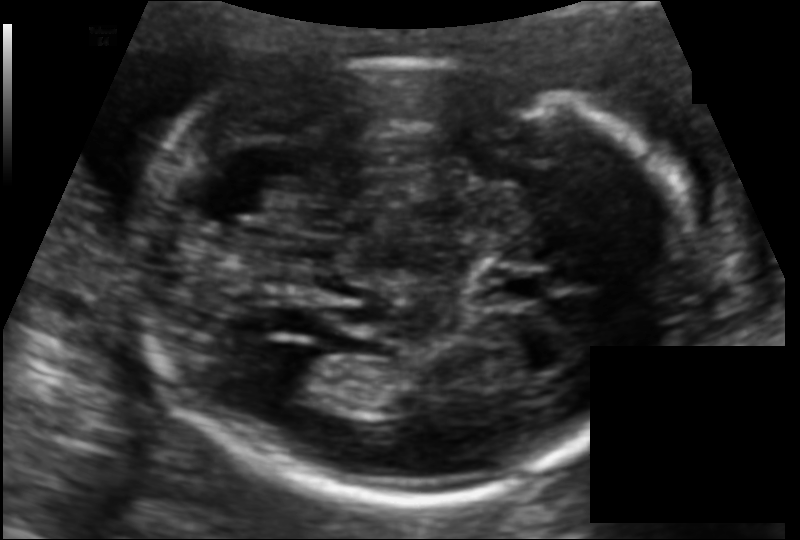
Estimate the fetal head circumference from this 2D ultrasound.

Head circumference: 183.6 mm (image width 91.9 mm).